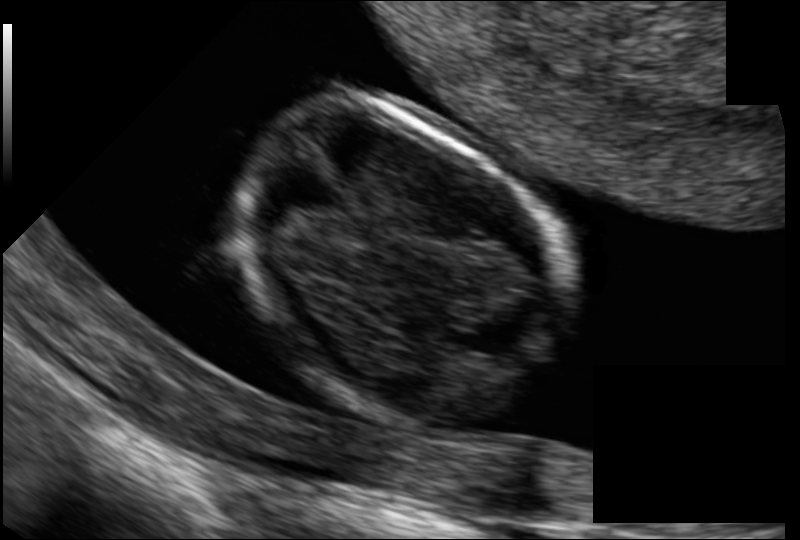
Fetal head ultrasound. Image width: 55.2 mm. Locate the fetal head and, if visible, the cavum septum pellucidum (CSP) and lateral ventricle (LV). Give bounding boxes as [x1,y1,x2,y2].

Head: [228,109,561,417]